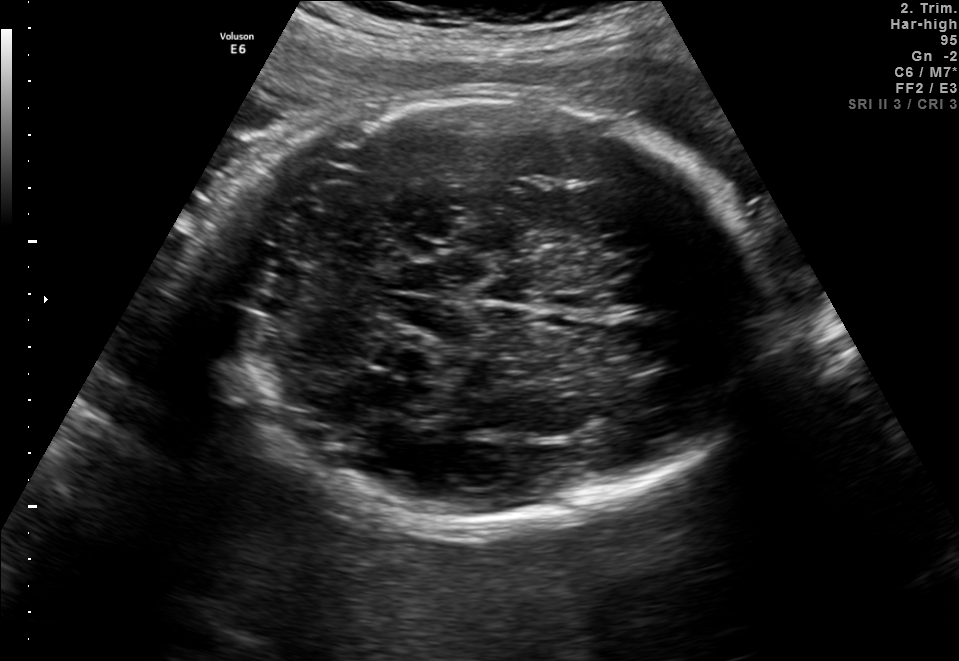
Fetal brain, trans-cerebellum plane. Locate the fetal head.

Head: [222,98,753,523]